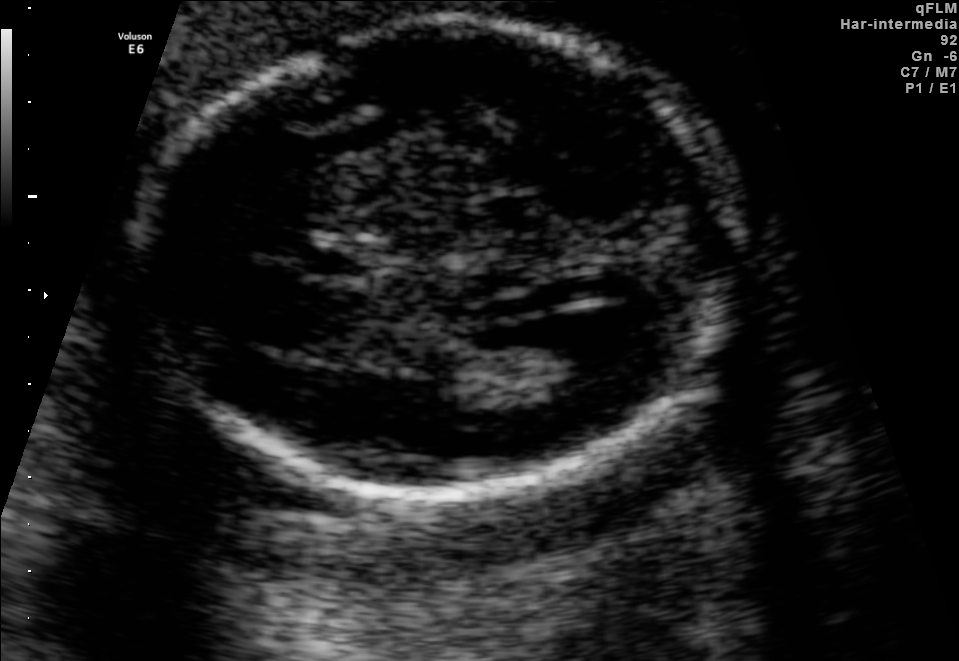
Which standard ultrasound plane is shown: fetal abdomen, fetal brain, fetal femur, fetal thorax, maternal cervix, or other? If it's fetal brain and one of the three standard brain planes (trans-thalamic, trans-cerebellum, trans-ventricular), name which.

Fetal brain (trans-ventricular plane)